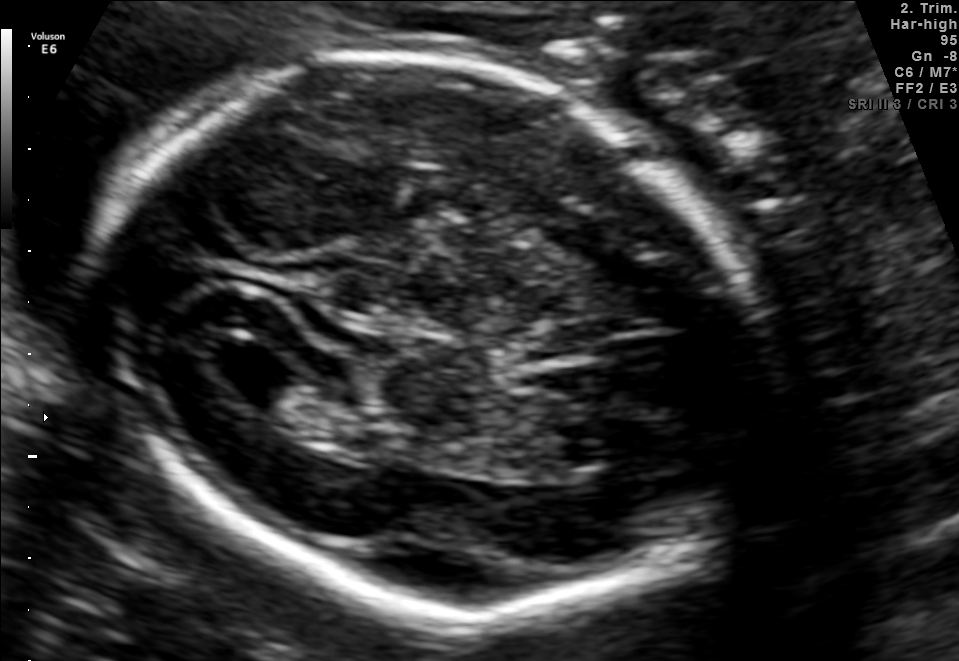
Fetal brain, trans-ventricular plane. Where is the lateral ventricle?

Lateral ventricle bounding box: [200,320,306,420]